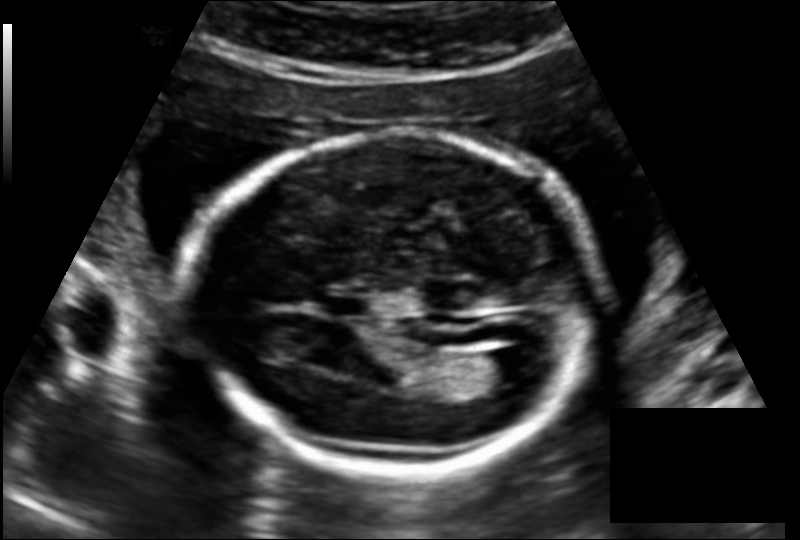
Fetal head ultrasound. Image width: 115.9 mm. Locate the cavum septum pellucidum.

CSP: [322,295,368,318]